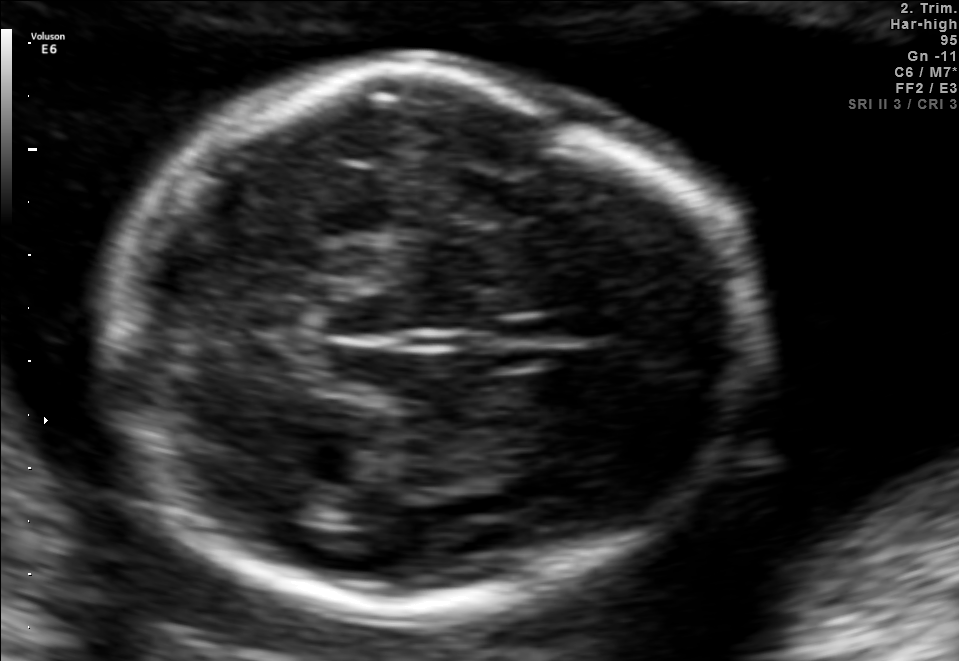
Fetal brain, trans-thalamic plane. Locate the fetal head and, if visible, the cavum septum pellucidum (CSP) and lateral ventricle (LV). Give bounding boxes as [x1,y1,x2,y2].

Head: [100,72,751,611]
Lateral ventricle: [281,480,352,527]